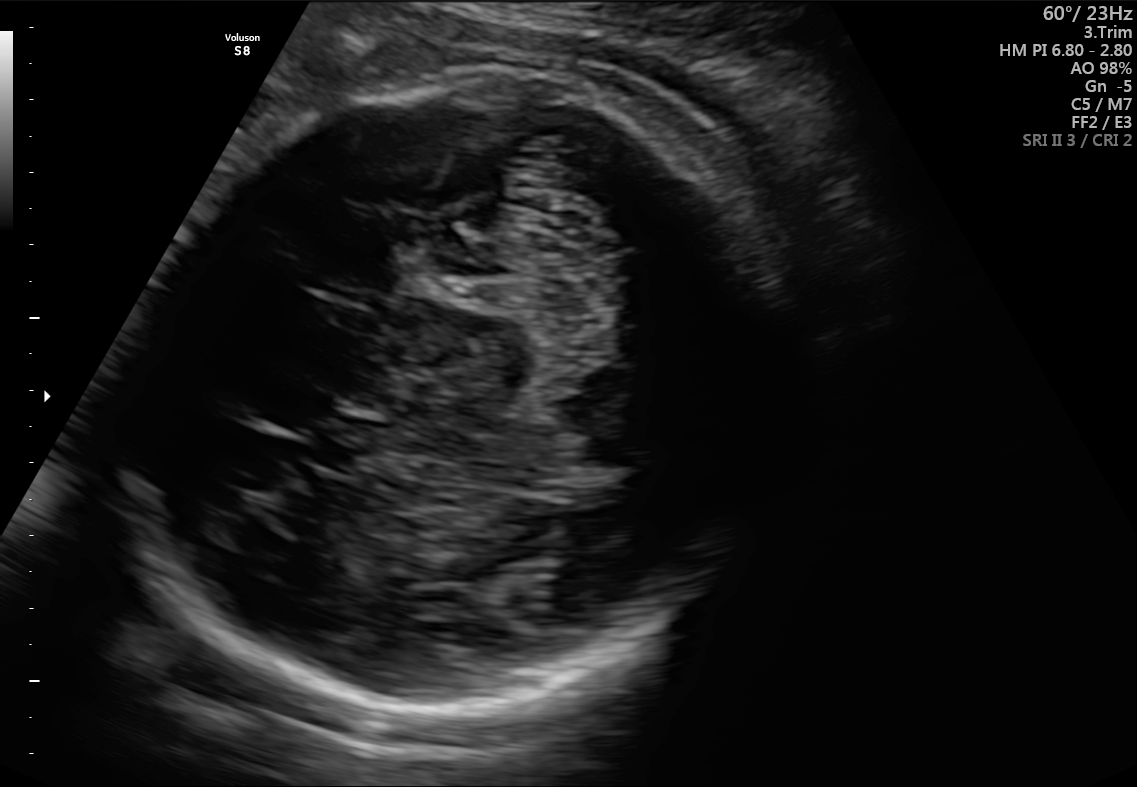
Classify this ultrasound image as one of these — fetal abdomen, fetal brain, fetal femur, fetal thorax, maternal cervix, or other. If it's fetal brain and one of the three standard brain planes (trans-thalamic, trans-cerebellum, trans-ventricular), name which.

Fetal brain (trans-cerebellum plane)